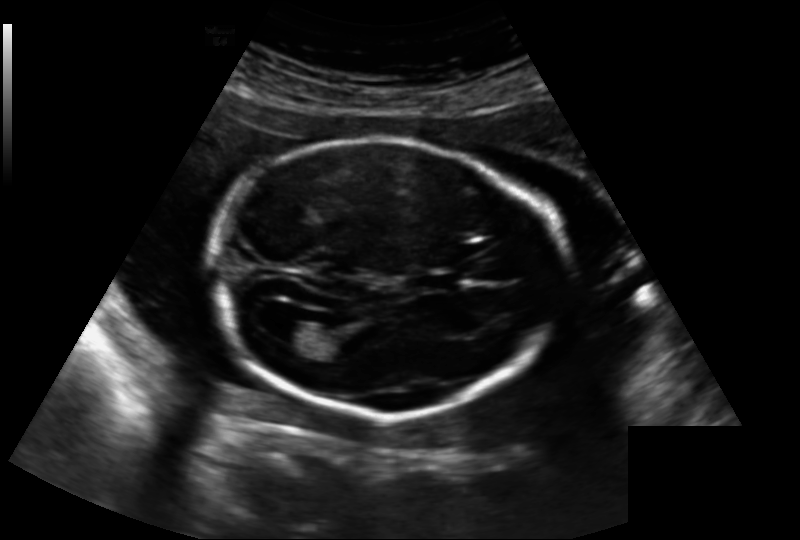
Fetal head ultrasound. Image width: 150.3 mm. Where is the cavum septum pellucidum?

CSP bounding box: [418,271,460,291]